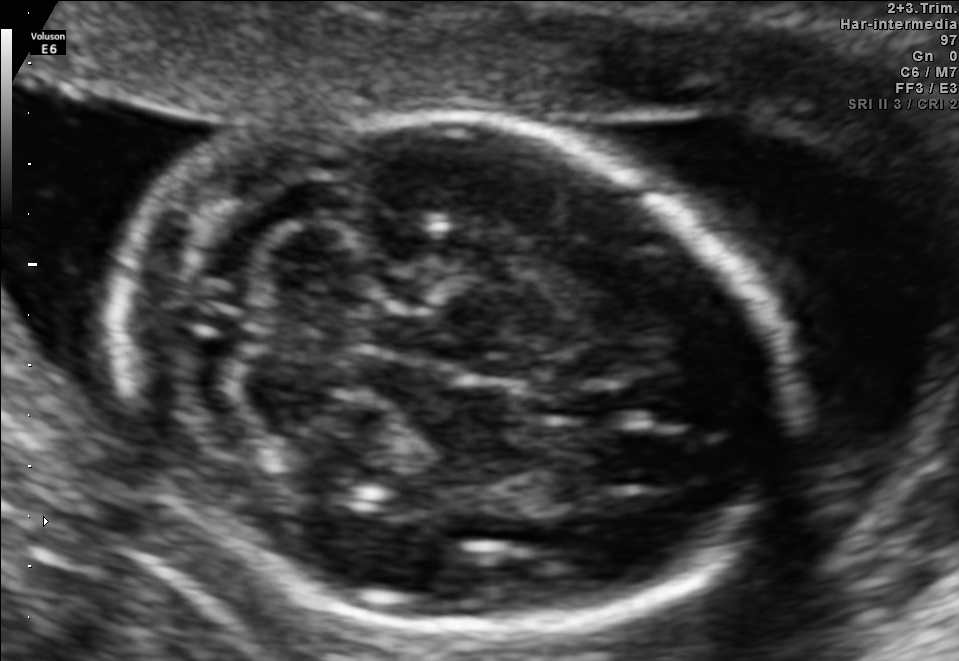
This is a 2D ultrasound frame. Does it show fetal abdomen, fetal brain, fetal femur, fetal thorax, maternal cervix, or other? If it's fetal brain and one of the three standard brain planes (trans-thalamic, trans-cerebellum, trans-ventricular), name which.

Fetal brain (trans-cerebellum plane)